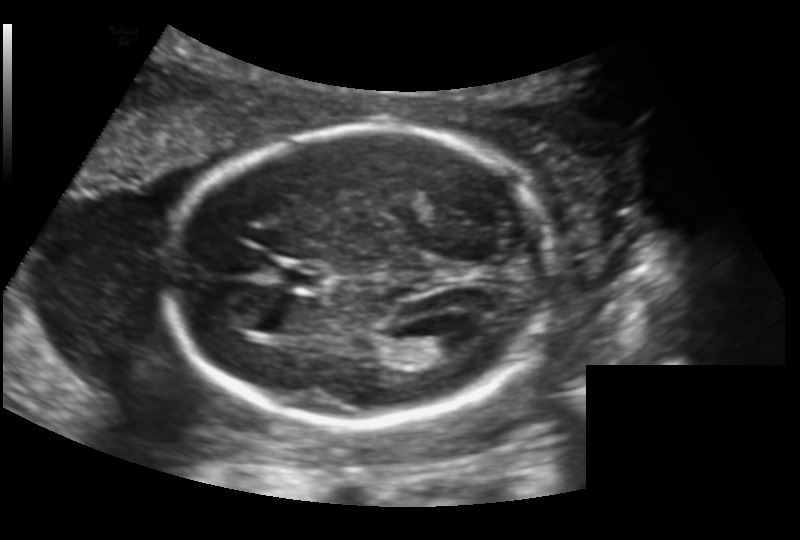
Estimate the fetal head circumference from this 2D ultrasound.

Head circumference: 175.8 mm (image width 125.0 mm).